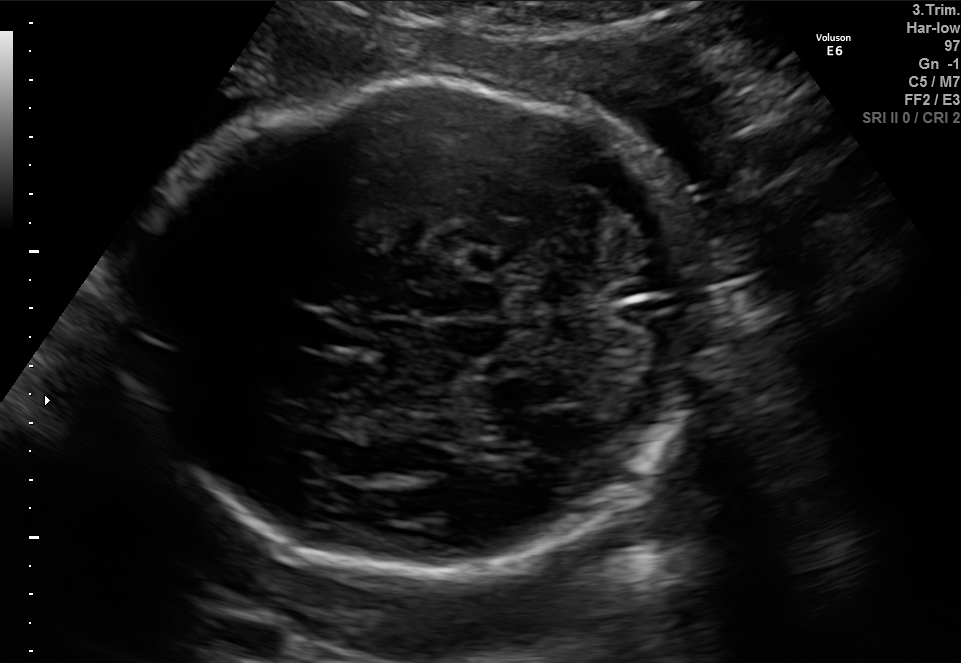
In this fetal brain, trans-cerebellum plane, give bounding boxes for the head outline, cavum septum pellucidum (CSP), and lateral ventricle (LV), where visible.

Head: [126,77,698,578]